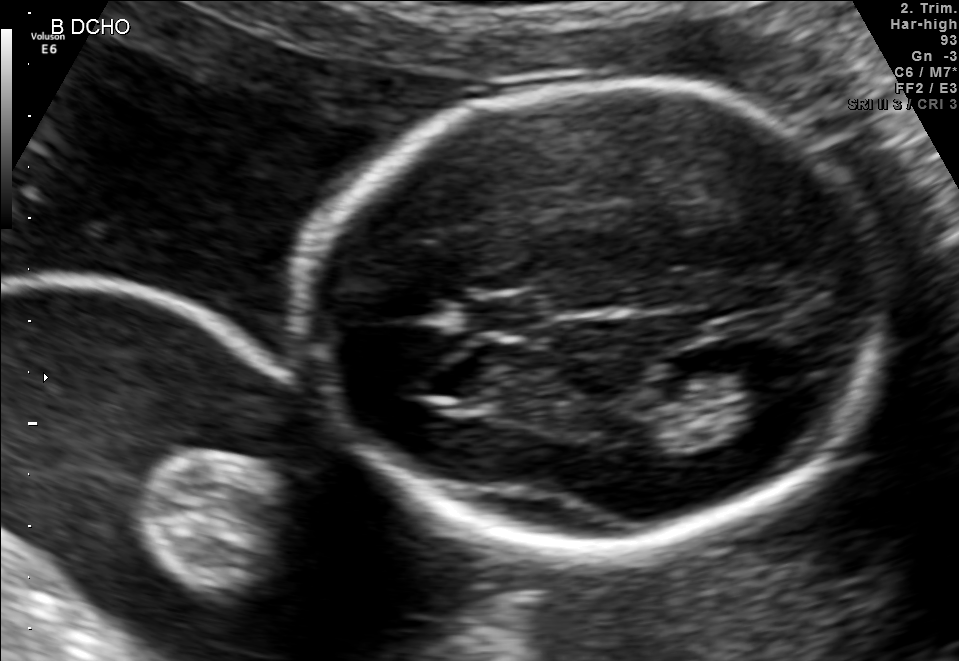
Fetal brain, trans-thalamic plane. Where is the cavum septum pellucidum?

CSP bounding box: [464,293,545,335]